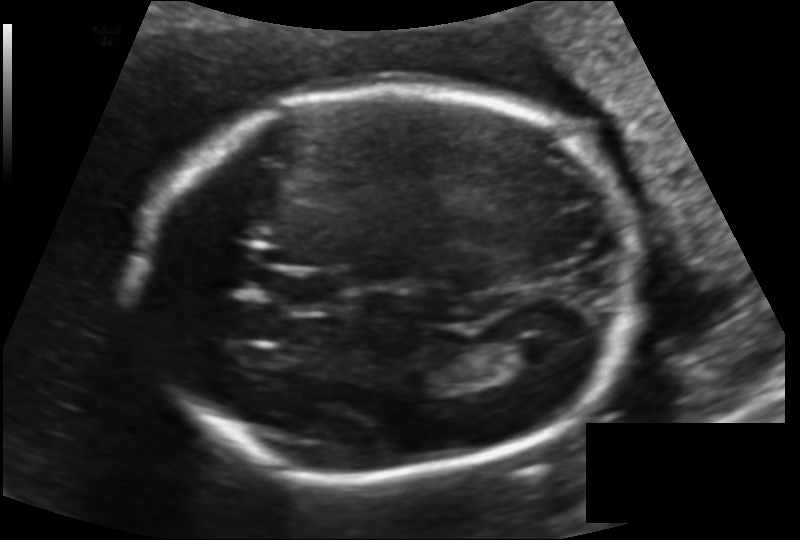
Estimate the fetal head circumference from this 2D ultrasound. Image width: 115.0 mm.

Head circumference: 209.1 mm.